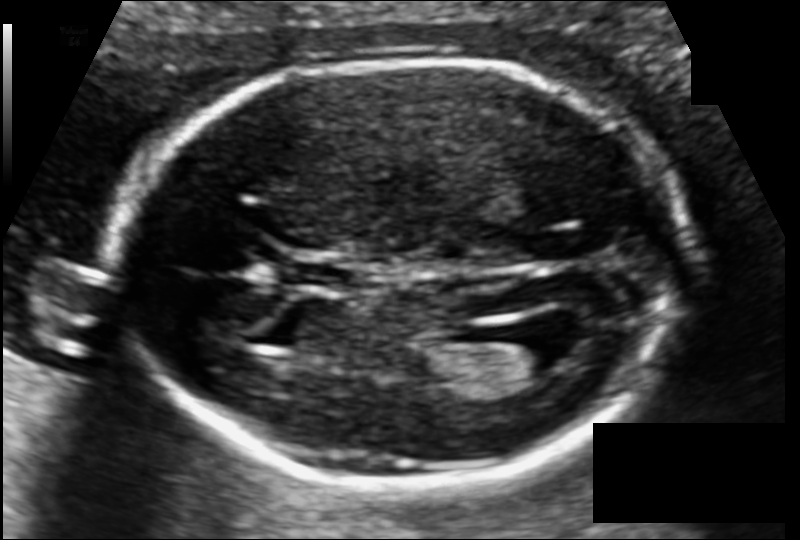
From this fetal ultrasound, estimate the head circumference (image width 82.9 mm).

Head circumference: 165.9 mm.